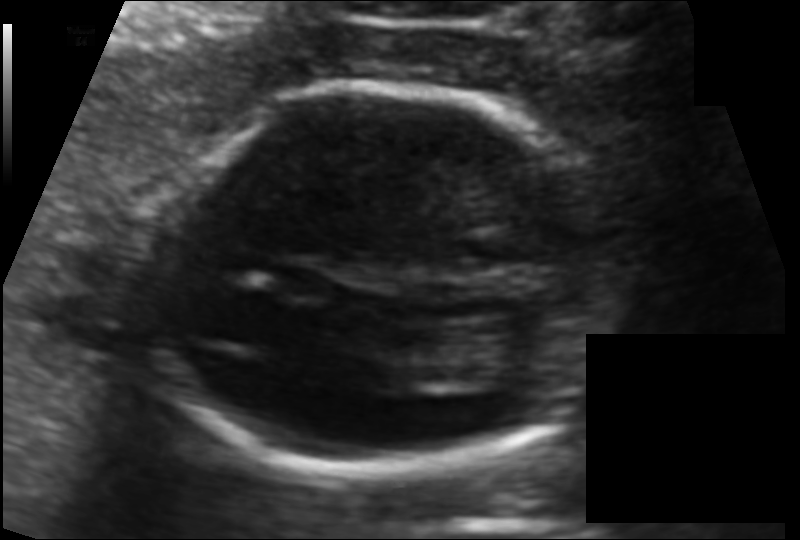
Fetal head ultrasound. Image width: 80.1 mm. Give [x1,y1,x2,y2] bounding boxes for each visible structure among: fetal head, CSP, LV.

Head: [143,86,612,474]